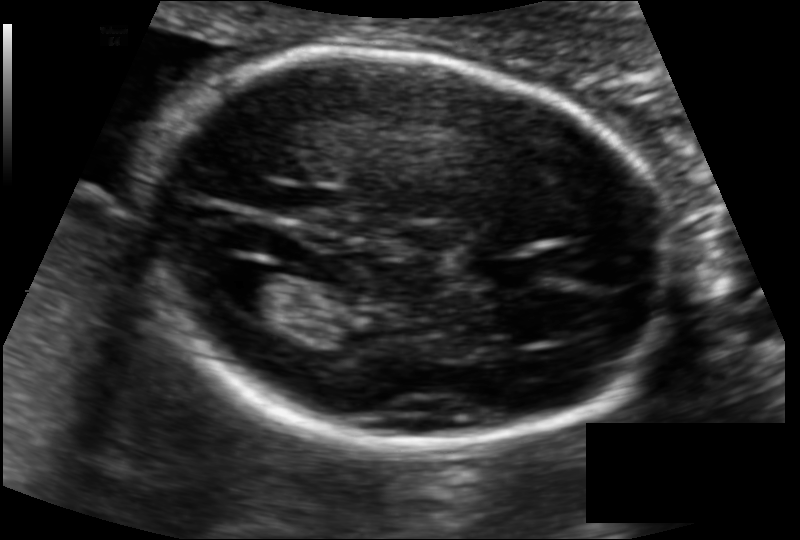
Fetal head ultrasound. Image width: 88.0 mm. Where is the fetal head?

Head bounding box: [137,55,678,451]